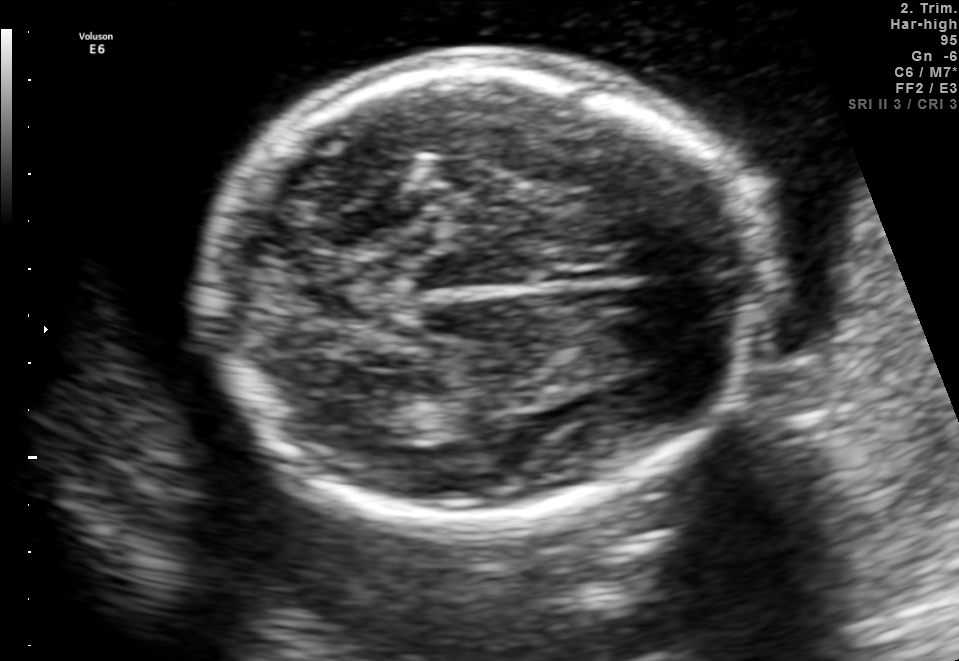
Fetal brain, trans-thalamic plane. Locate the fetal head.

Head: [204,59,771,520]